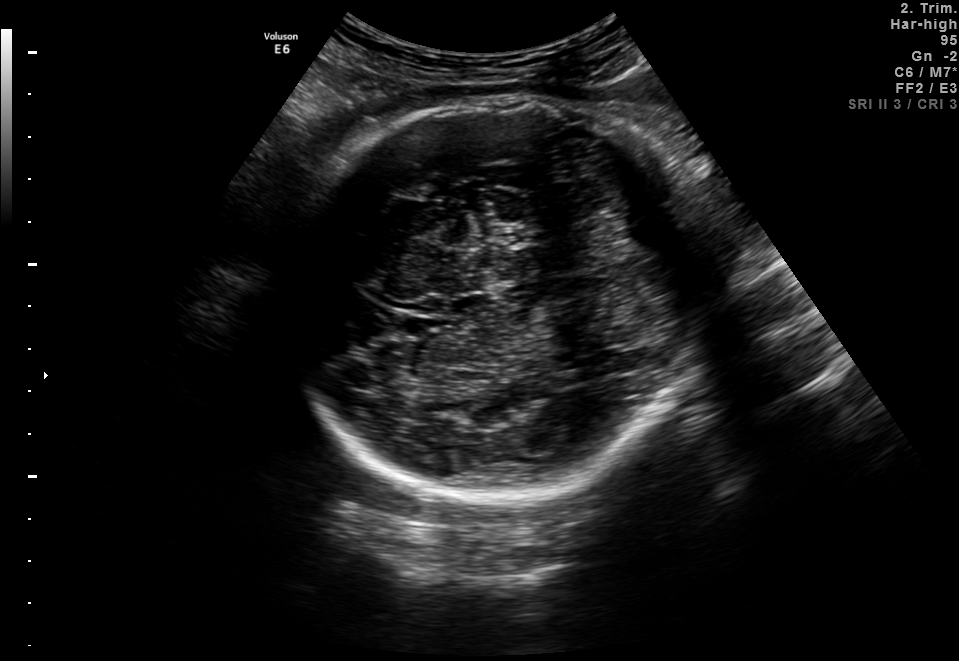
In this fetal brain, trans-thalamic plane, give bounding boxes for the head outline, cavum septum pellucidum (CSP), and lateral ventricle (LV), where visible.

Head: [281,99,706,496]